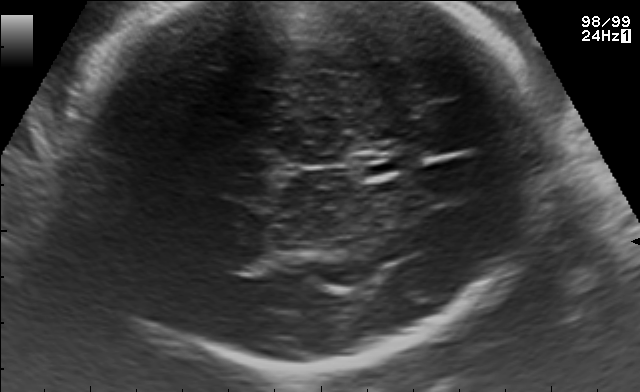
Fetal brain, trans-thalamic plane. Locate the cavum septum pellucidum.

CSP: [356,152,406,178]